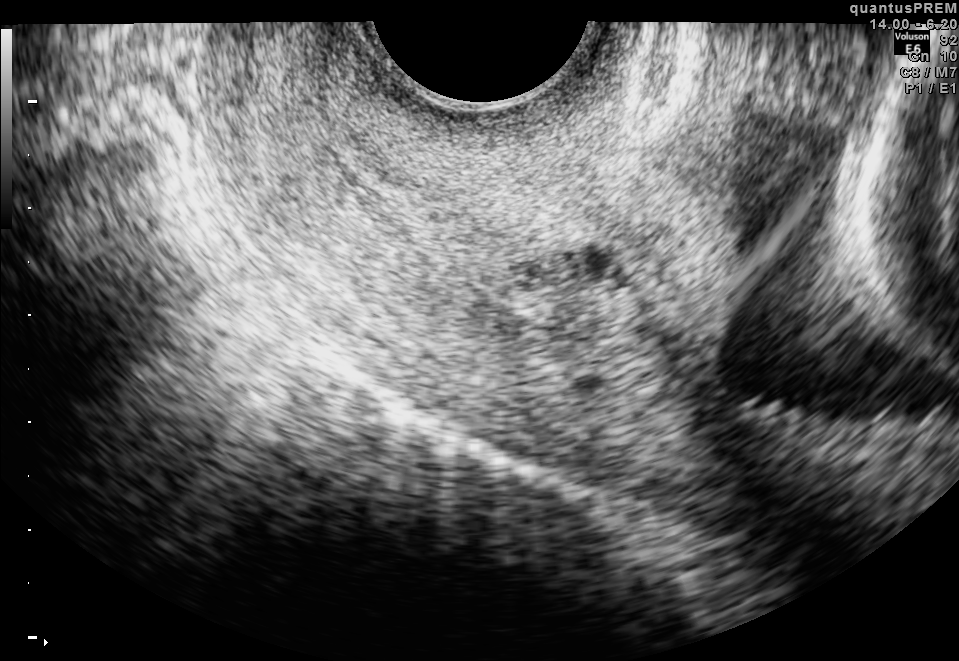
This is a 2D ultrasound frame. Does it show fetal abdomen, fetal brain, fetal femur, fetal thorax, maternal cervix, or other? If it's fetal brain and one of the three standard brain planes (trans-thalamic, trans-cerebellum, trans-ventricular), name which.

Maternal cervix